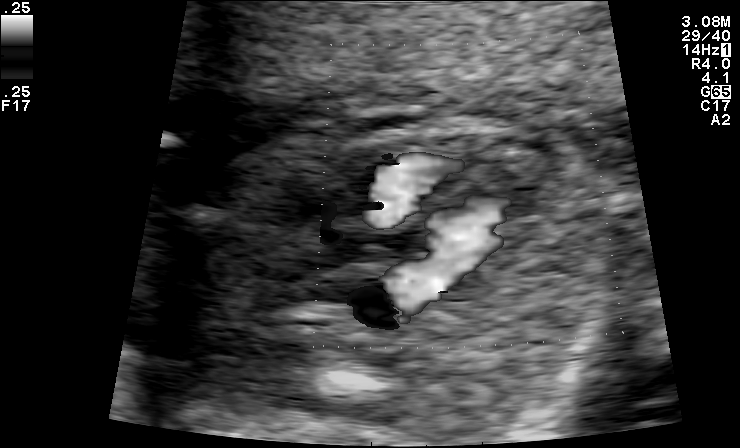
Which standard ultrasound plane is shown: fetal abdomen, fetal brain, fetal femur, fetal thorax, maternal cervix, or other? If it's fetal brain and one of the three standard brain planes (trans-thalamic, trans-cerebellum, trans-ventricular), name which.

Other